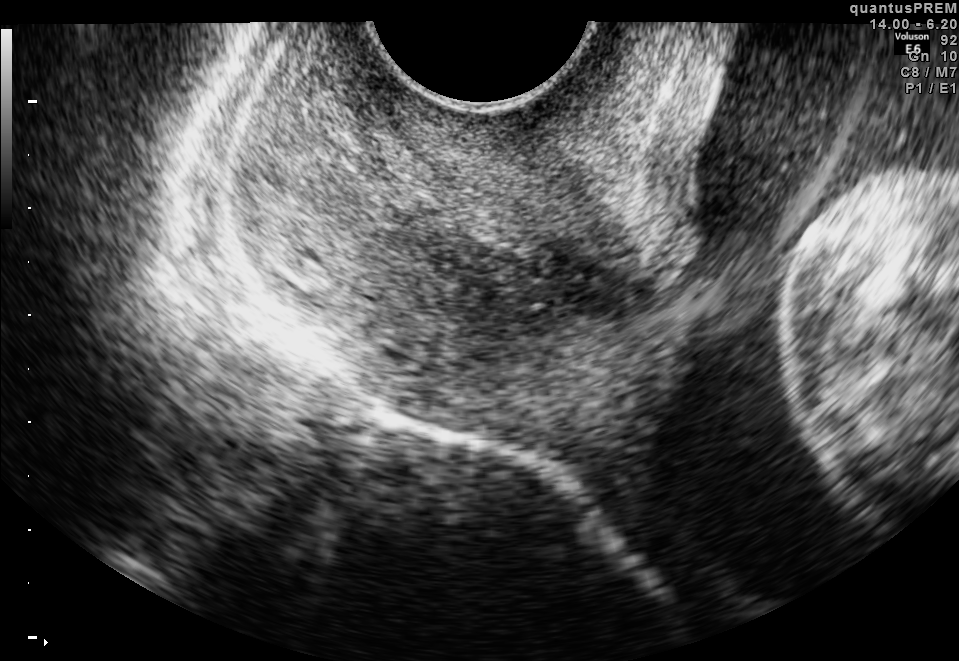
Which standard ultrasound plane is shown: fetal abdomen, fetal brain, fetal femur, fetal thorax, maternal cervix, or other? If it's fetal brain and one of the three standard brain planes (trans-thalamic, trans-cerebellum, trans-ventricular), name which.

Maternal cervix